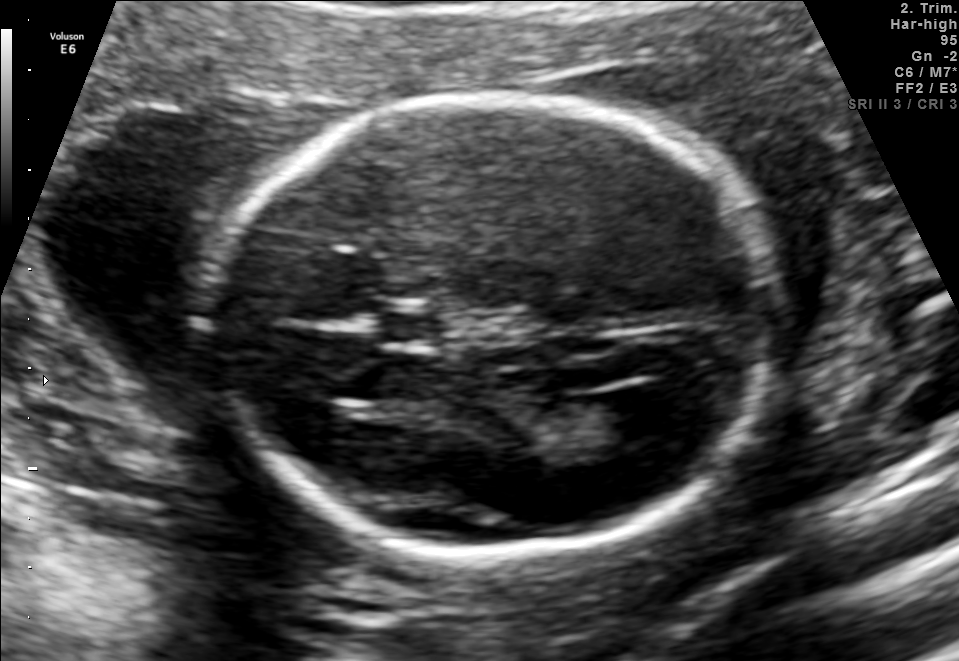
Fetal brain, trans-ventricular plane. Locate the lateral ventricle.

Lateral ventricle: [585,371,690,453]